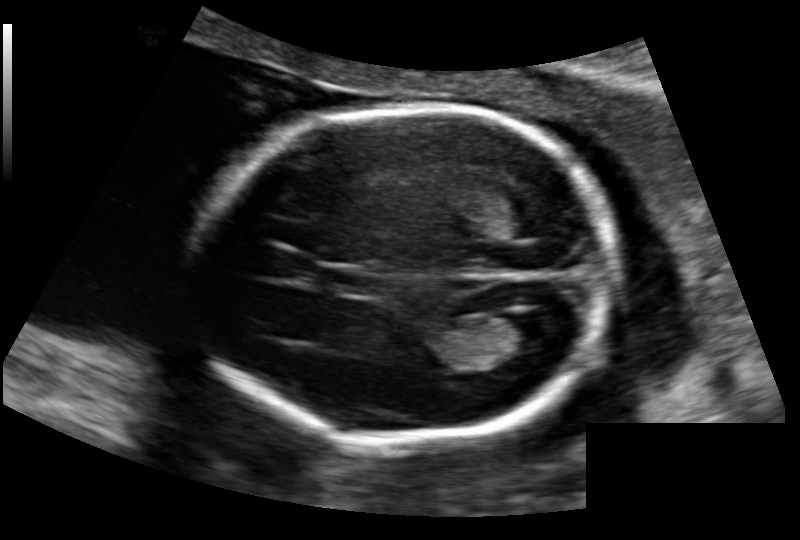
From this fetal ultrasound, estimate the head circumference (image width 108.9 mm).

Head circumference: 167.1 mm.